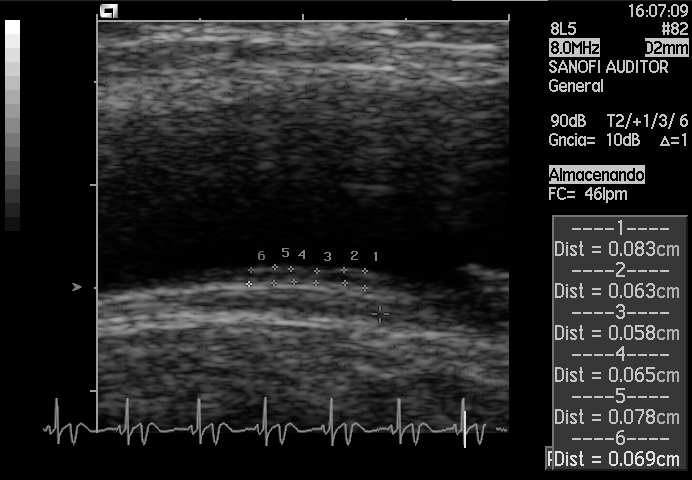
This is a 2D ultrasound frame. Does it show fetal abdomen, fetal brain, fetal femur, fetal thorax, maternal cervix, or other? If it's fetal brain and one of the three standard brain planes (trans-thalamic, trans-cerebellum, trans-ventricular), name which.

Other